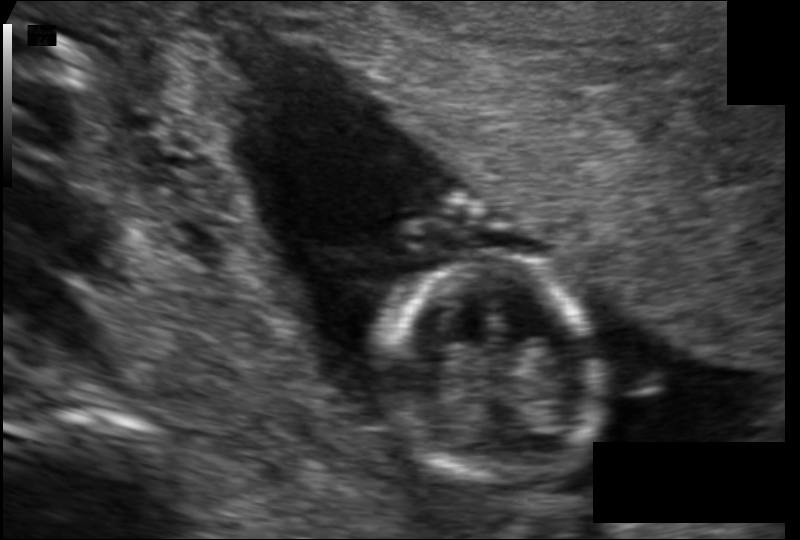
Measure the fetal head circumference shown in this ultrasound image. Image width: 87.7 mm.

Head circumference: 80.9 mm.